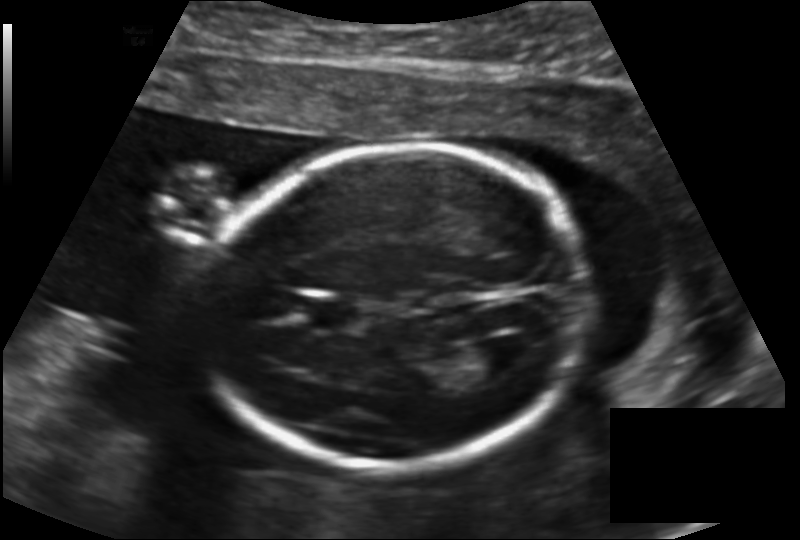
Fetal head ultrasound. Image width: 117.6 mm. Locate the fetal head and, if visible, the cavum septum pellucidum (CSP) and lateral ventricle (LV). Give bounding boxes as [x1,y1,x2,y2].

Head: [203,144,584,468]
CSP: [308,298,360,329]
Lateral ventricle: [464,329,537,382]